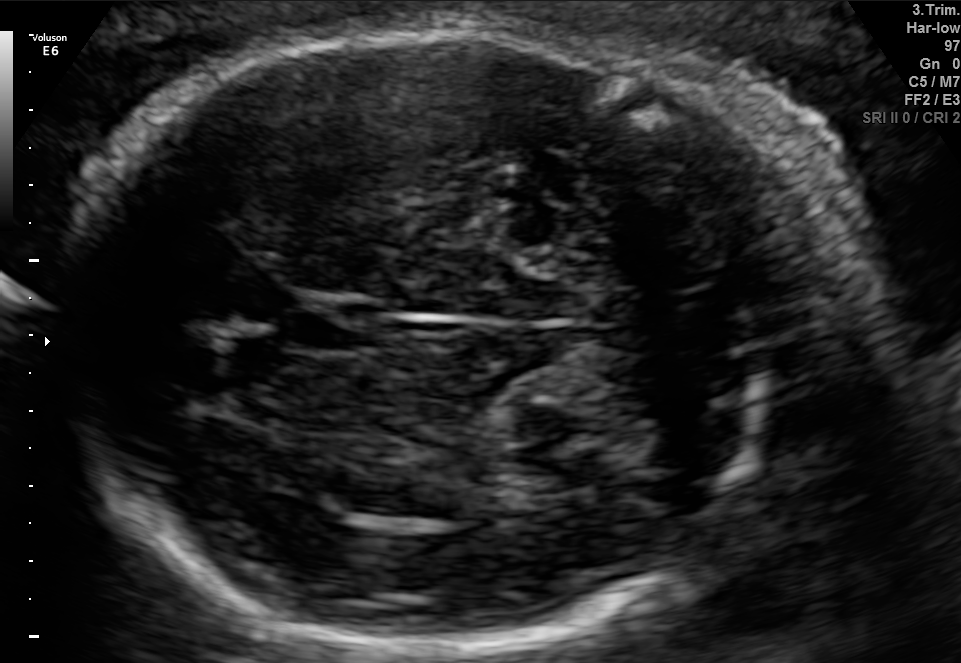
In this fetal brain, trans-cerebellum plane, give the bounding box of the fetal head.

[61,26,816,643]